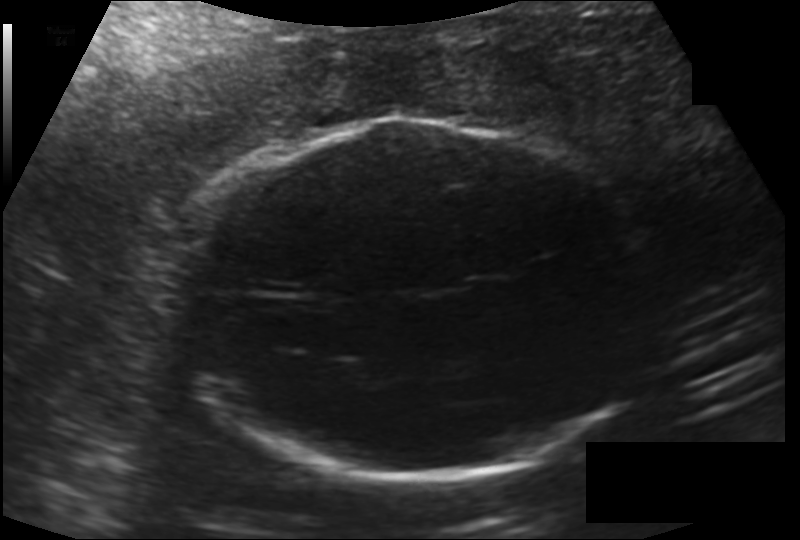
What is the fetal head circumference? Image width is 140.8 mm.

238.5 mm